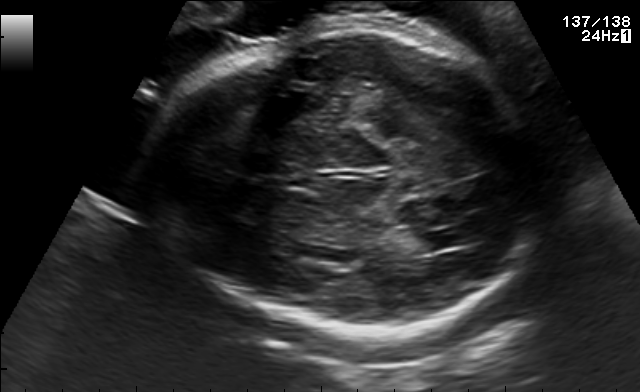
In this fetal brain, trans-thalamic plane, give the bounding box of the fetal head.

[145,26,555,333]